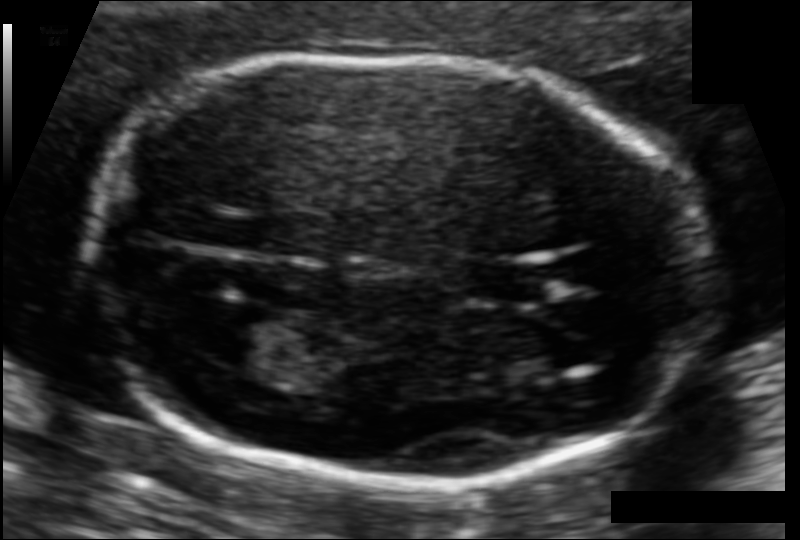
In this fetal head ultrasound, give bounding boxes for the head outline, cavum septum pellucidum (CSP), and lateral ventricle (LV), where visible. Image width: 73.9 mm.

Head: [84,56,704,489]
CSP: [468,265,542,300]
Lateral ventricle: [195,296,293,376]